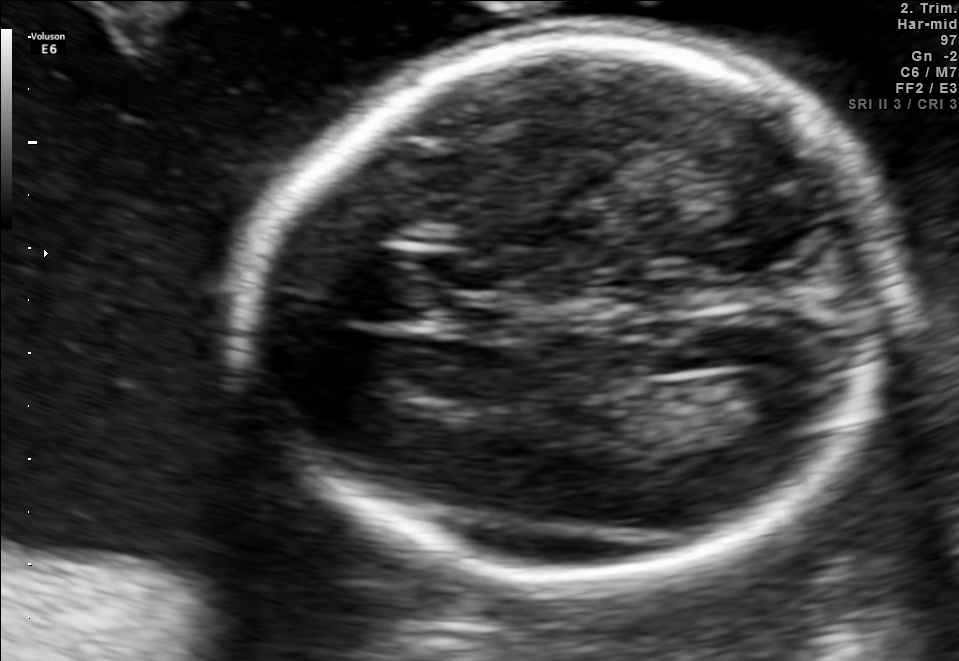
Fetal brain, trans-ventricular plane. Where is the cavum septum pellucidum?

CSP bounding box: [435,294,509,339]